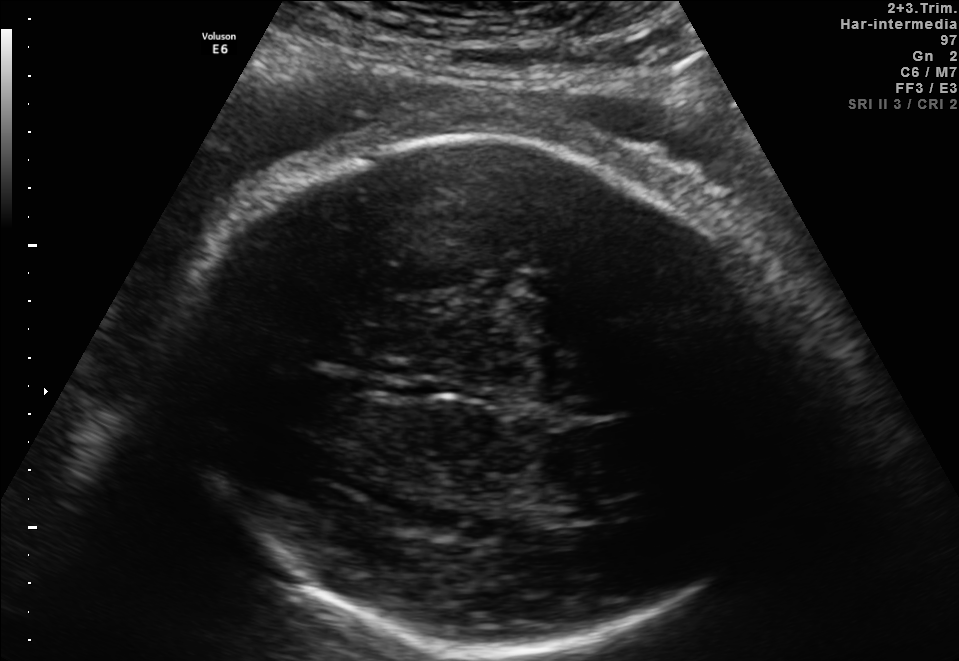
Fetal brain, trans-thalamic plane. Where is the fetal head?

Head bounding box: [178,136,791,651]